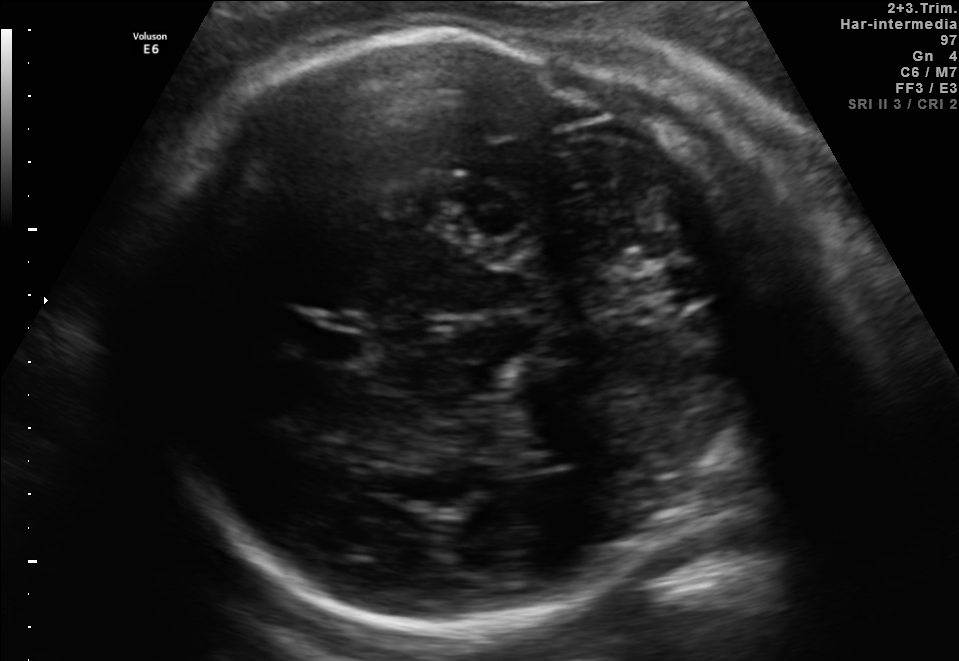
Fetal brain, trans-thalamic plane. Locate the fetal head.

Head: [130,32,765,641]